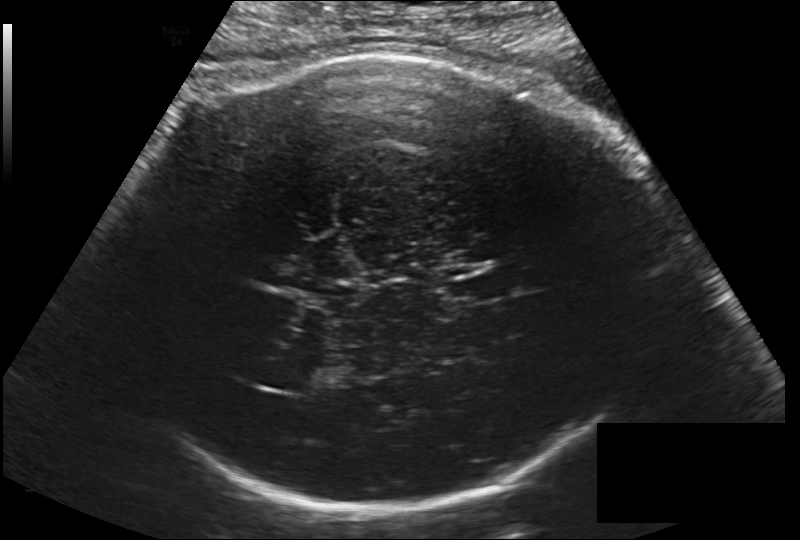
Fetal head ultrasound. Image width: 162.2 mm. Locate the lateral ventricle.

Lateral ventricle: [264,361,319,394]